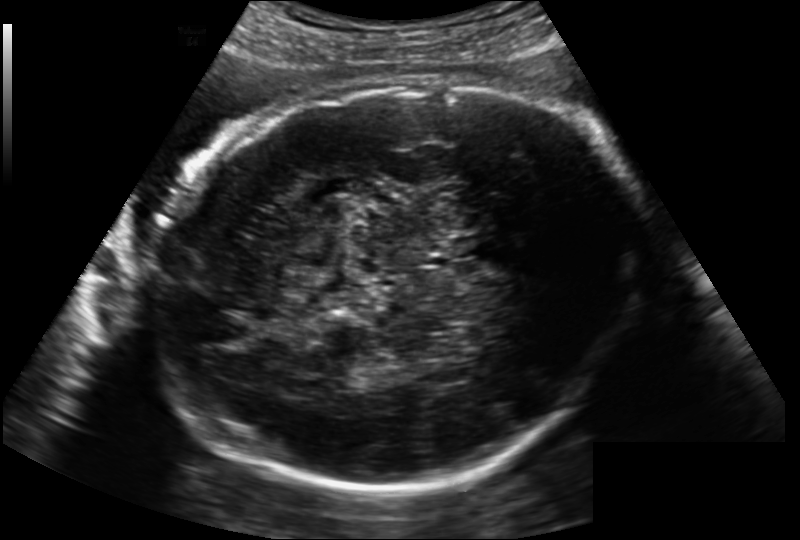
Fetal head ultrasound. Image width: 161.8 mm. Give [x1,y1,x2,y2] bounding boxes for each visible structure among: fetal head, CSP, LV.

Head: [157,70,640,498]